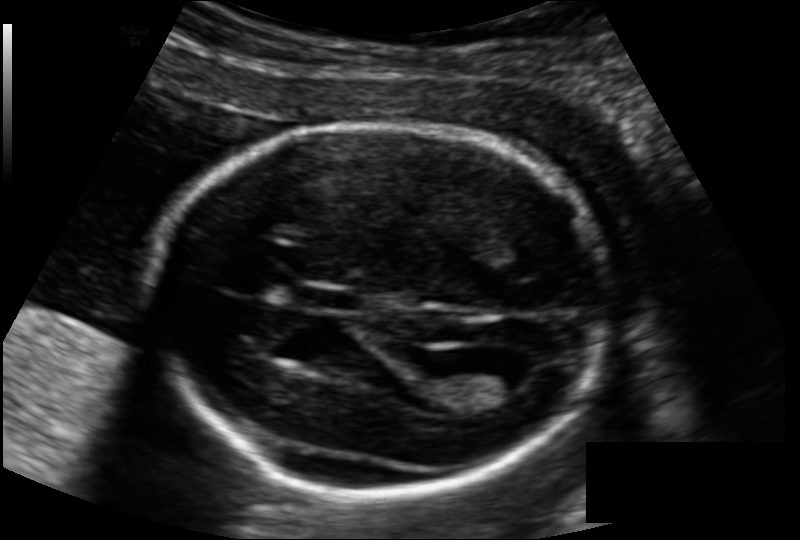
In this fetal head ultrasound, give the bounding box of the lateral ventricle. Image width: 106.7 mm.

[467,350,539,407]